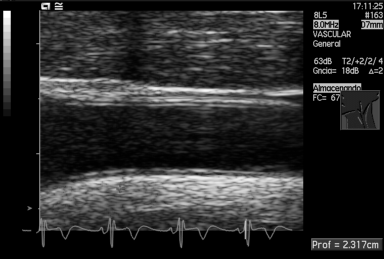
This is a 2D ultrasound frame. Does it show fetal abdomen, fetal brain, fetal femur, fetal thorax, maternal cervix, or other? If it's fetal brain and one of the three standard brain planes (trans-thalamic, trans-cerebellum, trans-ventricular), name which.

Other